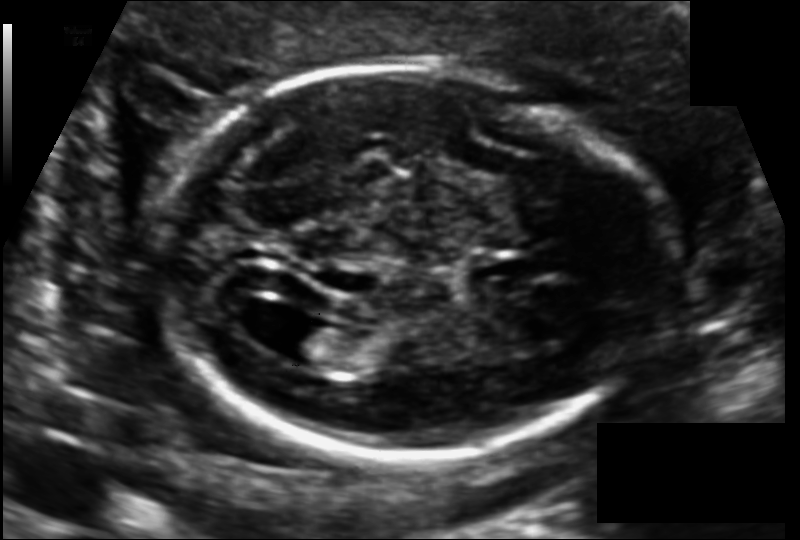
What is the fetal head circumference? Image width is 94.6 mm.

171.2 mm